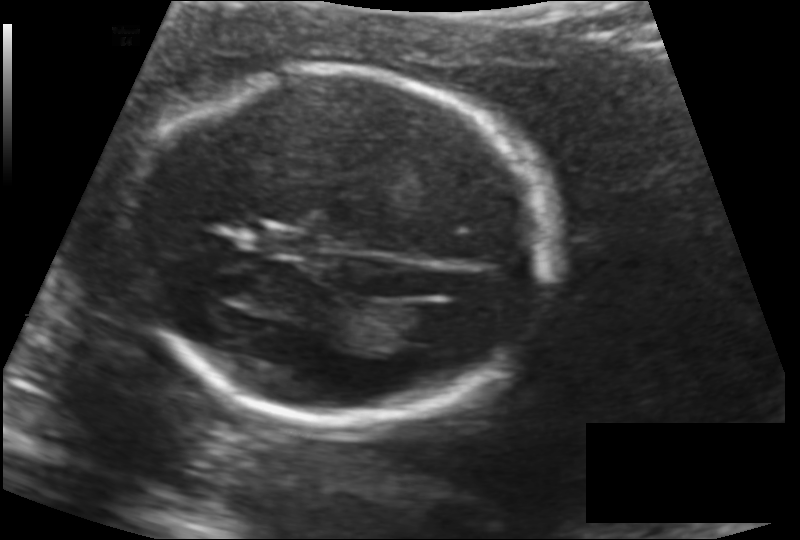
Fetal head ultrasound. Image width: 105.6 mm. Where is the fetal head?

Head bounding box: [136,67,546,429]